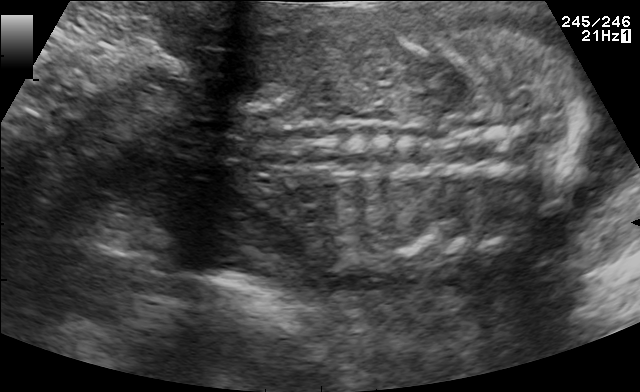
Identify the standard plane in this ultrasound image: fetal abdomen, fetal brain, fetal femur, fetal thorax, maternal cervix, or other. If it's fetal brain and one of the three standard brain planes (trans-thalamic, trans-cerebellum, trans-ventricular), name which.

Other